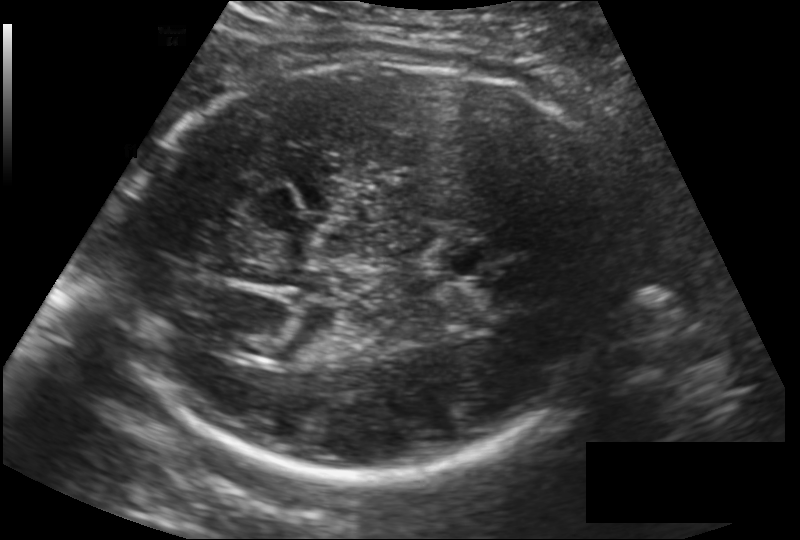
In this fetal head ultrasound, give bounding boxes for the head outline, cavum septum pellucidum (CSP), and lateral ventricle (LV), where visible. Image width: 148.6 mm.

Head: [113,64,634,473]
CSP: [438,240,506,279]